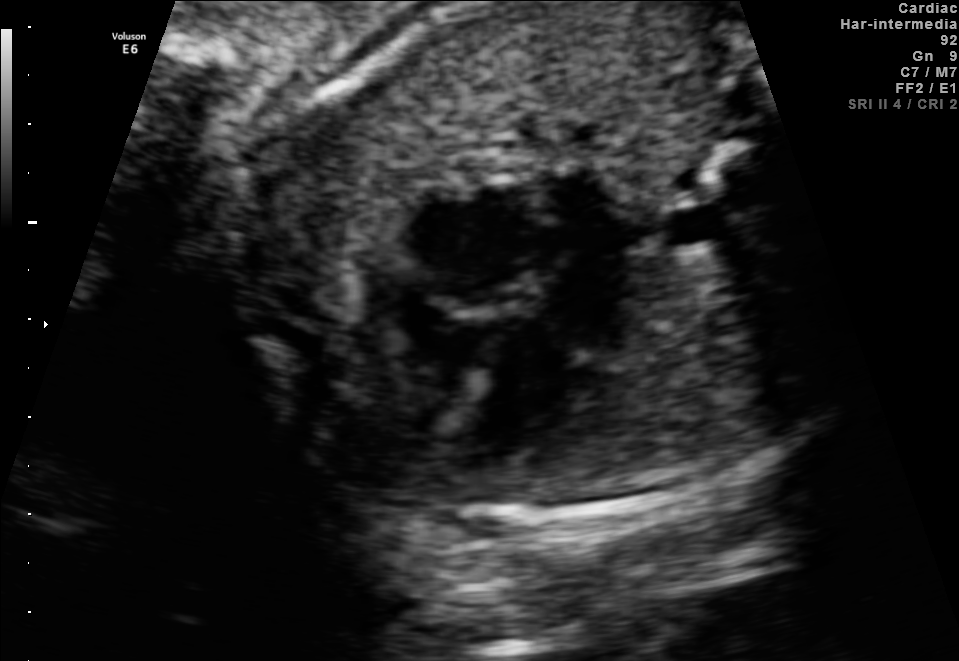
Identify the standard plane in this ultrasound image: fetal abdomen, fetal brain, fetal femur, fetal thorax, maternal cervix, or other. If it's fetal brain and one of the three standard brain planes (trans-thalamic, trans-cerebellum, trans-ventricular), name which.

Fetal thorax